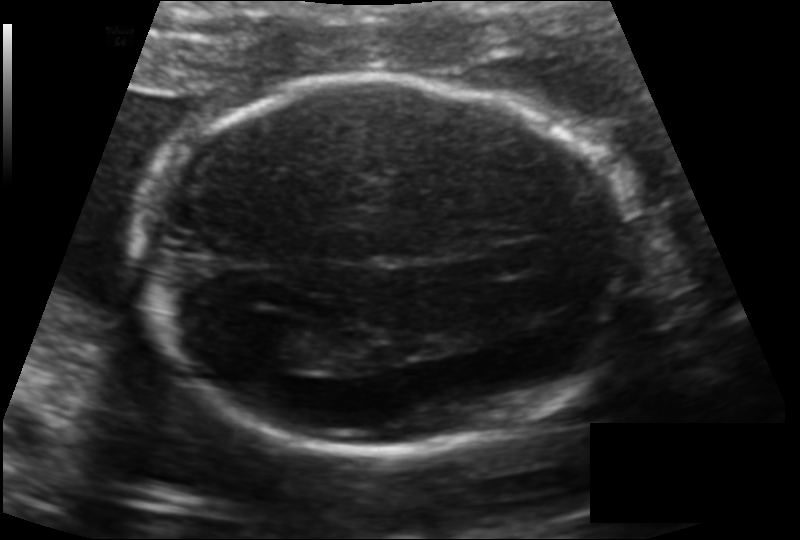
Fetal head ultrasound. Image width: 107.0 mm. Locate the fetal head and, if visible, the cavum septum pellucidum (CSP) and lateral ventricle (LV). Give bounding boxes as [x1,y1,x2,y2].

Head: [149,77,637,450]
CSP: [479,237,550,280]
Lateral ventricle: [249,317,331,372]